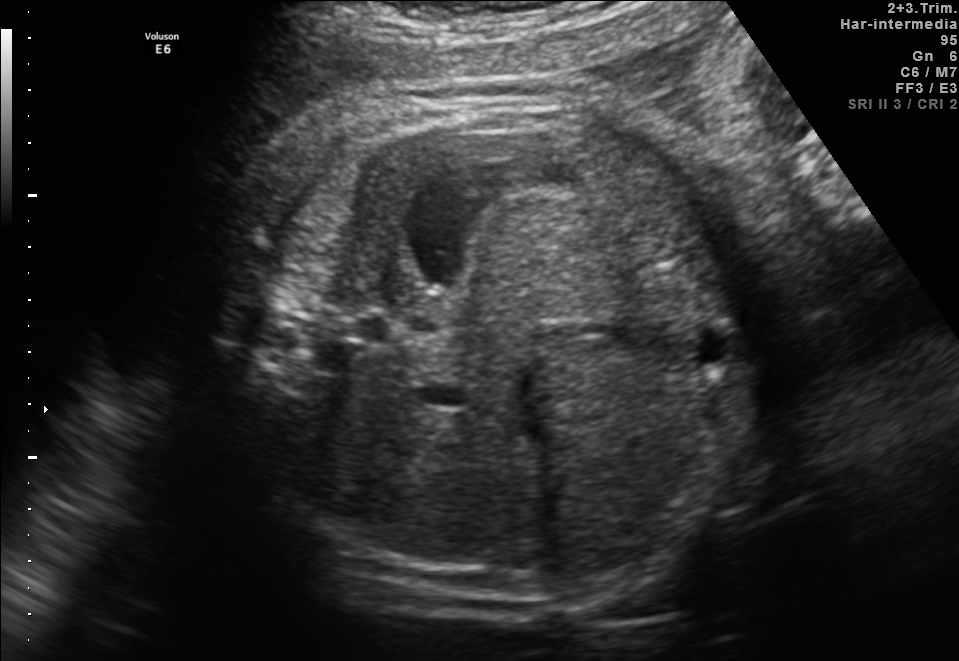
Identify the standard plane in this ultrasound image: fetal abdomen, fetal brain, fetal femur, fetal thorax, maternal cervix, or other. If it's fetal brain and one of the three standard brain planes (trans-thalamic, trans-cerebellum, trans-ventricular), name which.

Fetal abdomen